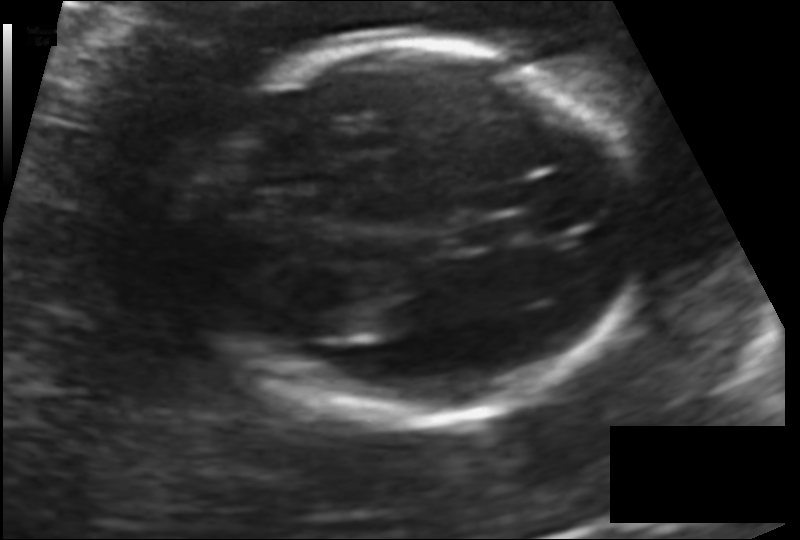
Fetal head ultrasound. Image width: 104.5 mm. Give [x1,y1,x2,y2] bounding boxes for each visible structure among: fetal head, CSP, LV.

Head: [196,38,634,423]
CSP: [456,212,525,255]
Lateral ventricle: [306,306,360,342]